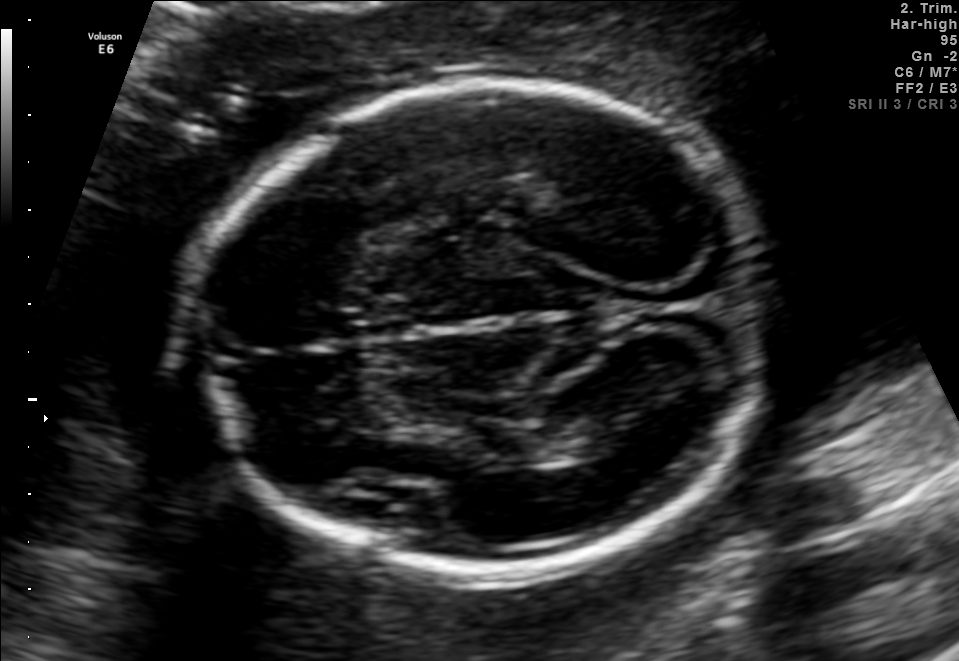
Fetal brain, trans-thalamic plane. Locate the fetal head and, if visible, the cavum septum pellucidum (CSP) and lateral ventricle (LV). Give bounding boxes as [x1,y1,x2,y2].

Head: [194,82,777,563]
Lateral ventricle: [532,408,640,468]